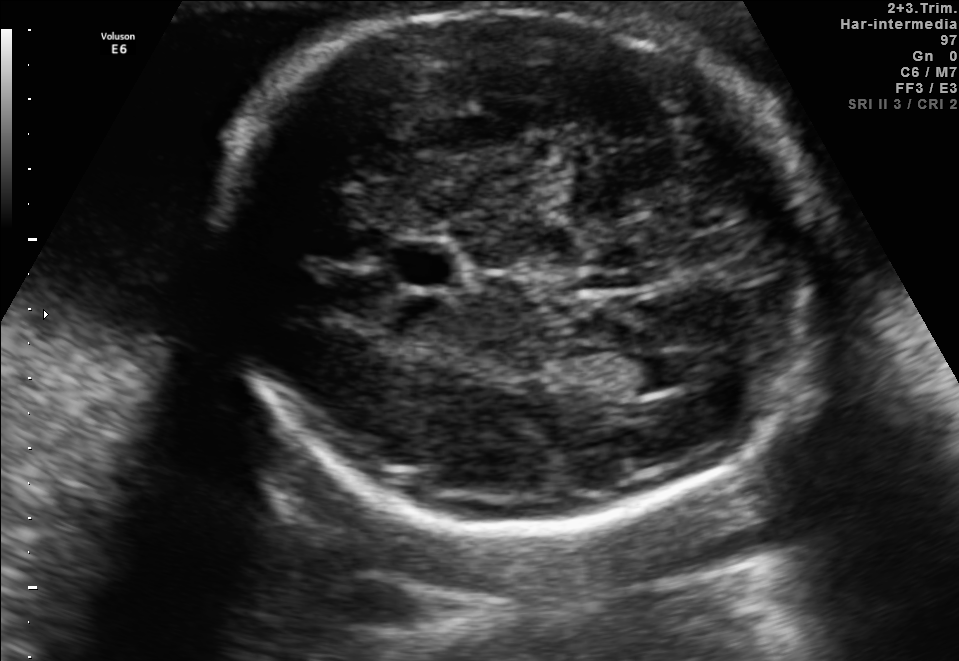
Classify this ultrasound image as one of these — fetal abdomen, fetal brain, fetal femur, fetal thorax, maternal cervix, or other. If it's fetal brain and one of the three standard brain planes (trans-thalamic, trans-cerebellum, trans-ventricular), name which.

Fetal brain (trans-ventricular plane)